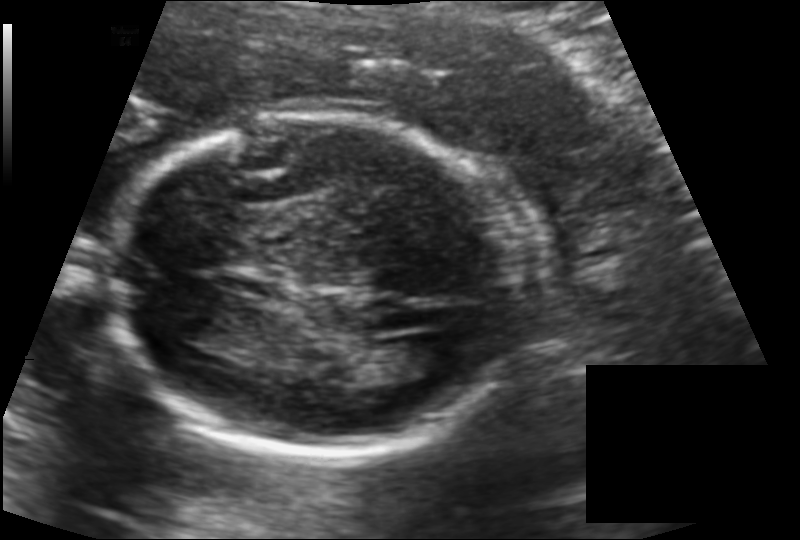
Fetal head ultrasound. Image width: 113.5 mm. Where is the fetal head?

Head bounding box: [111,115,522,459]